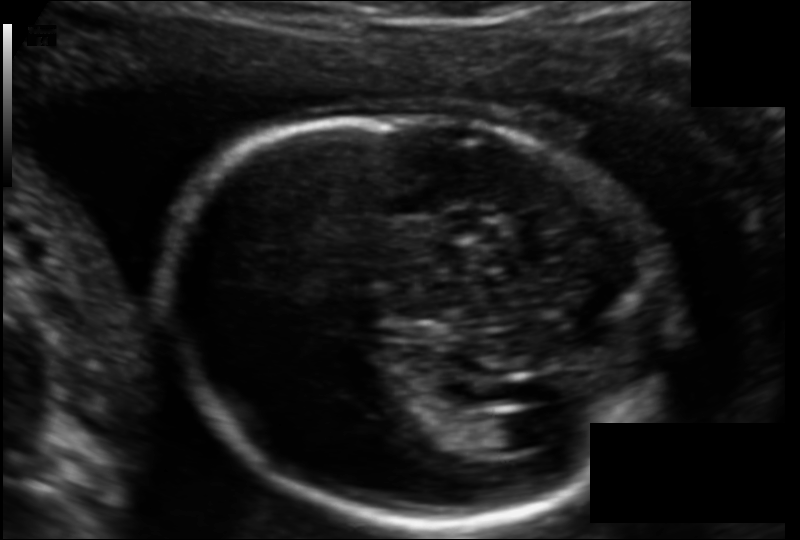
Fetal head ultrasound. Image width: 98.5 mm. Give [x1,y1,x2,y2] bounding boxes for each visible structure among: fetal head, CSP, LV.

Head: [172,113,668,524]
Lateral ventricle: [472,413,540,454]